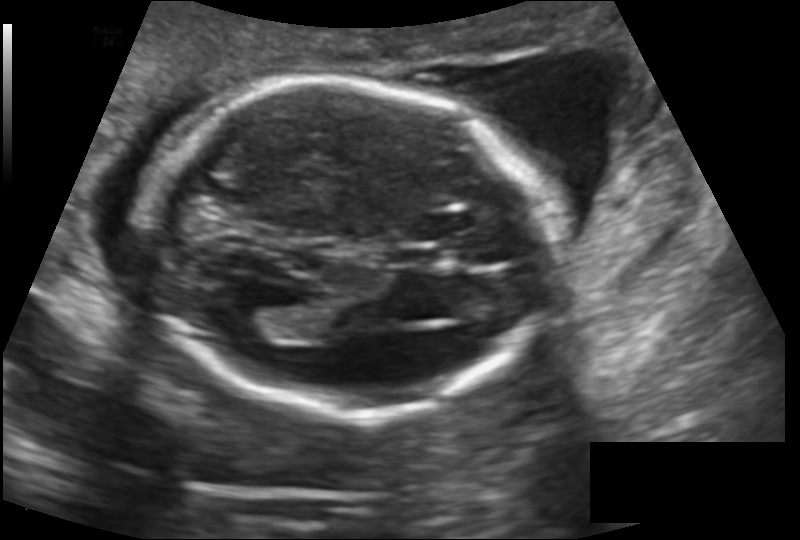
In this fetal head ultrasound, give bounding boxes for the head outline, cavum septum pellucidum (CSP), and lateral ventricle (LV), where visible. Image width: 116.4 mm.

Head: [143,80,553,417]
CSP: [387,247,444,267]
Lateral ventricle: [227,307,280,341]